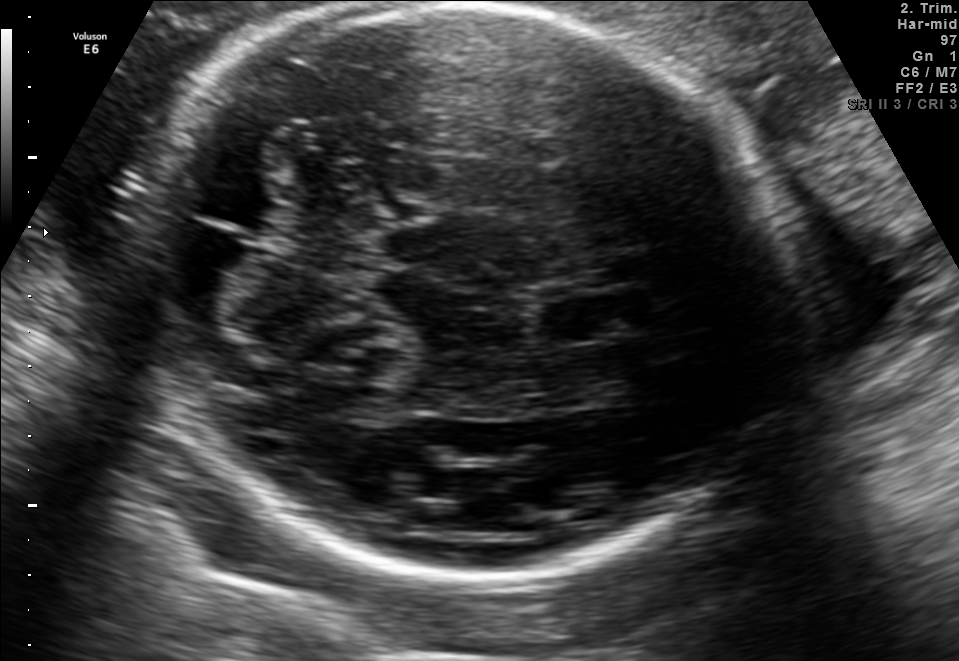
Fetal brain, trans-cerebellum plane. Where is the fetal head?

Head bounding box: [136,3,777,576]